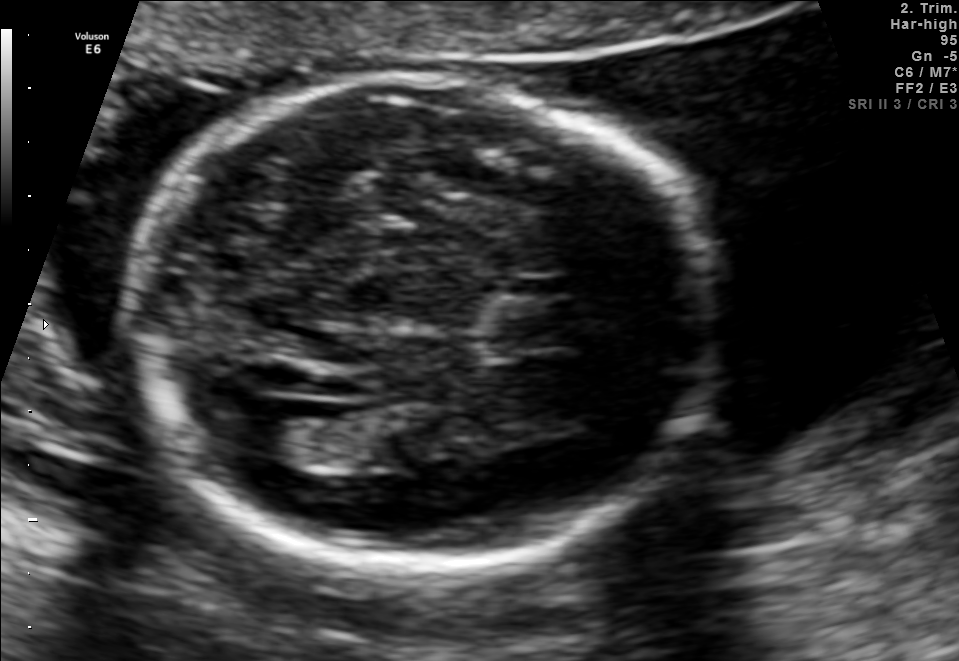
In this fetal brain, trans-ventricular plane, give the bounding box of the fetal head.

[112,66,737,575]